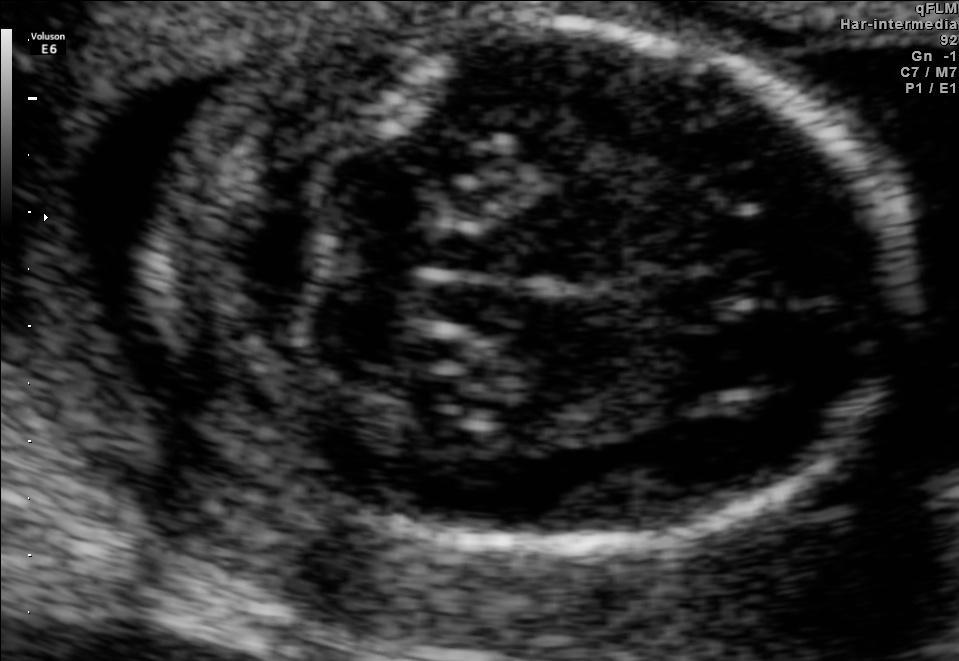
Fetal brain, trans-cerebellum plane. Where is the cavum septum pellucidum?

CSP bounding box: [642,272,732,327]